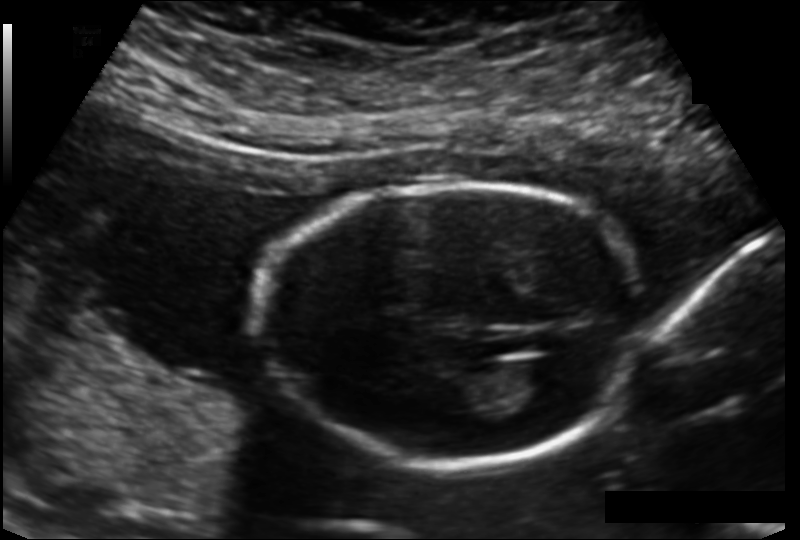
What is the fetal head circumference? Image width is 107.7 mm.

147.9 mm